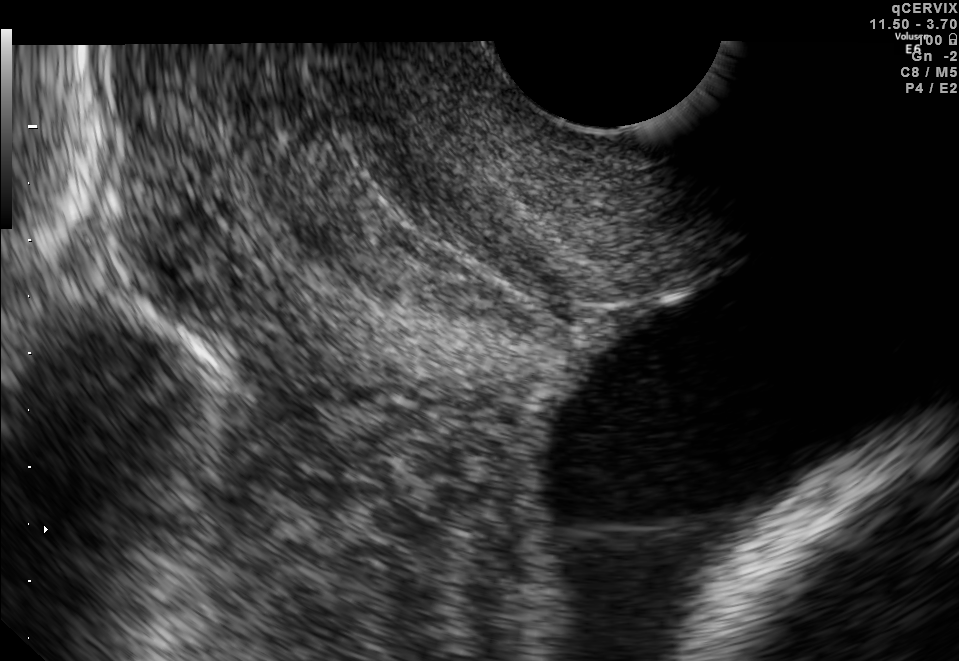
Classify this ultrasound image as one of these — fetal abdomen, fetal brain, fetal femur, fetal thorax, maternal cervix, or other. If it's fetal brain and one of the three standard brain planes (trans-thalamic, trans-cerebellum, trans-ventricular), name which.

Maternal cervix